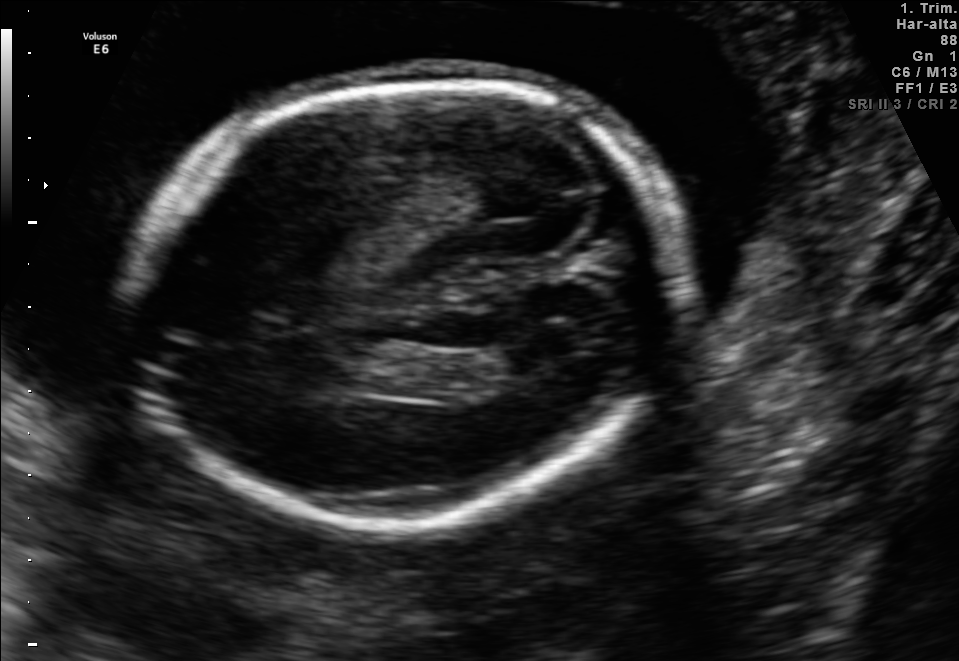
Fetal brain, trans-ventricular plane. Locate the fetal head and, if visible, the cavum septum pellucidum (CSP) and lateral ventricle (LV). Give bounding boxes as [x1,y1,x2,y2].

Head: [121,73,702,532]